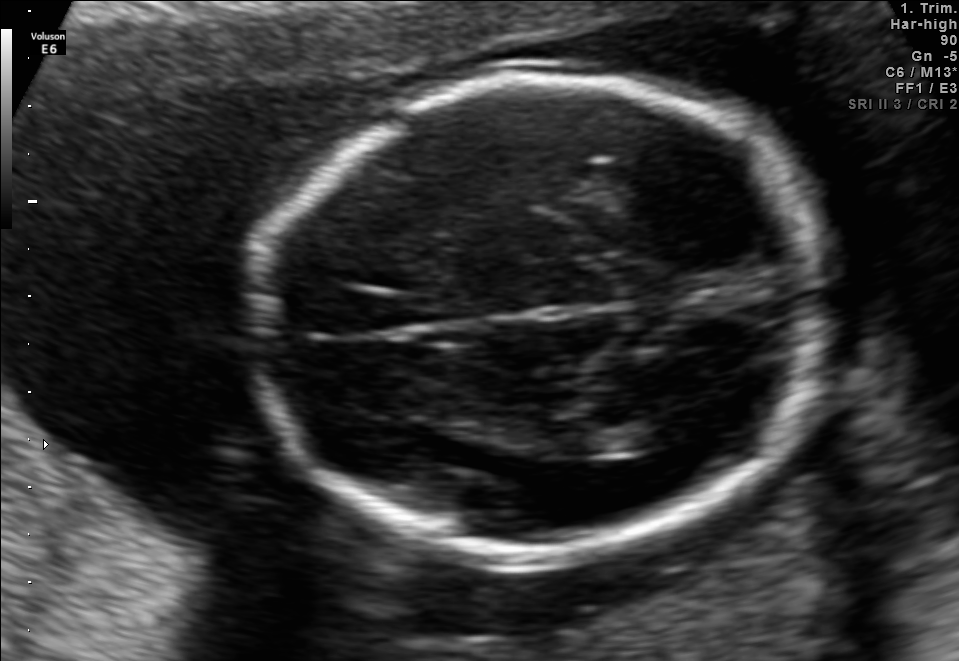
Fetal brain, trans-thalamic plane. Locate the lateral ventricle.

Lateral ventricle: [625,405,703,456]